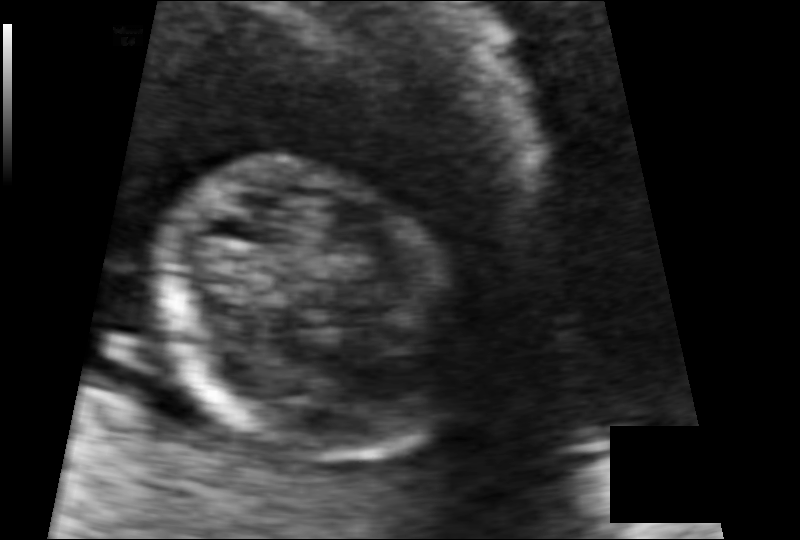
Estimate the fetal head circumference from this 2D ultrasound. Image width: 68.4 mm.

Head circumference: 79.8 mm.